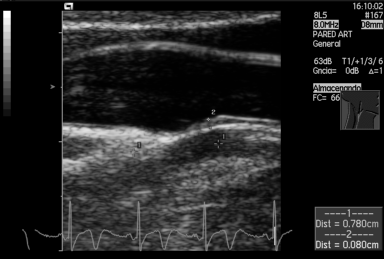
Which standard ultrasound plane is shown: fetal abdomen, fetal brain, fetal femur, fetal thorax, maternal cervix, or other? If it's fetal brain and one of the three standard brain planes (trans-thalamic, trans-cerebellum, trans-ventricular), name which.

Other